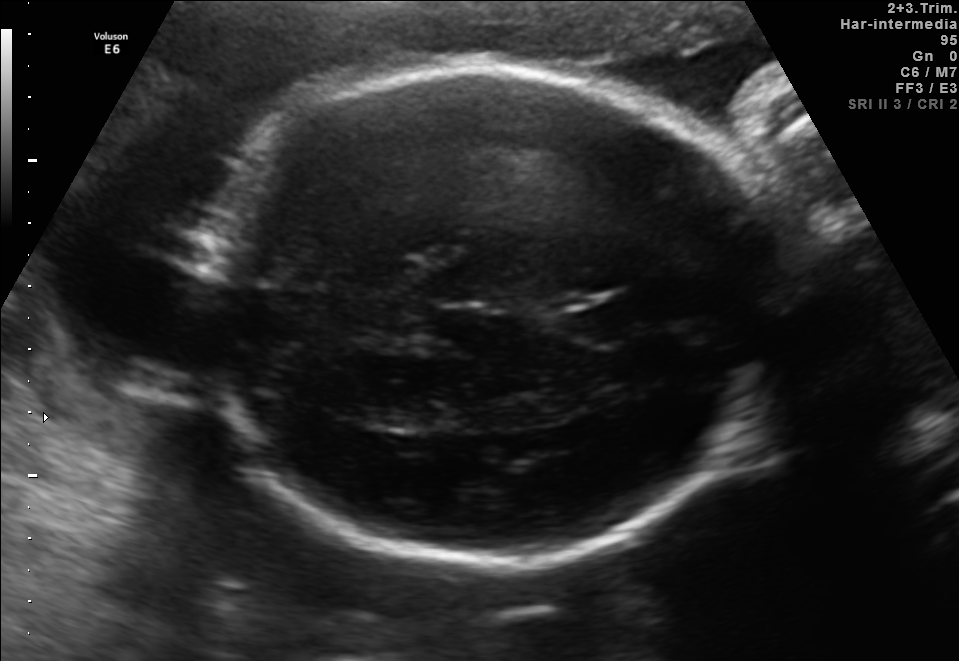
Fetal brain, trans-thalamic plane. Where is the cavum septum pellucidum?

CSP bounding box: [571,289,650,347]